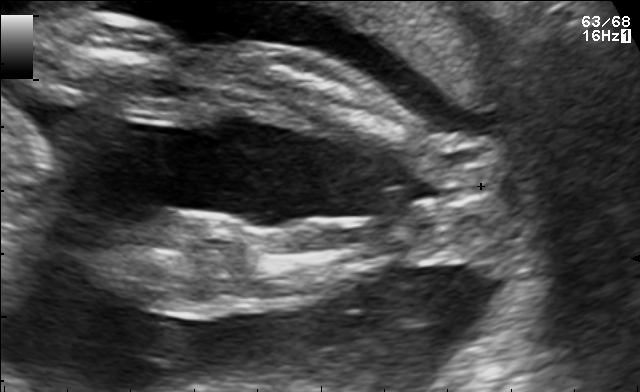
Which standard ultrasound plane is shown: fetal abdomen, fetal brain, fetal femur, fetal thorax, maternal cervix, or other? If it's fetal brain and one of the three standard brain planes (trans-thalamic, trans-cerebellum, trans-ventricular), name which.

Other